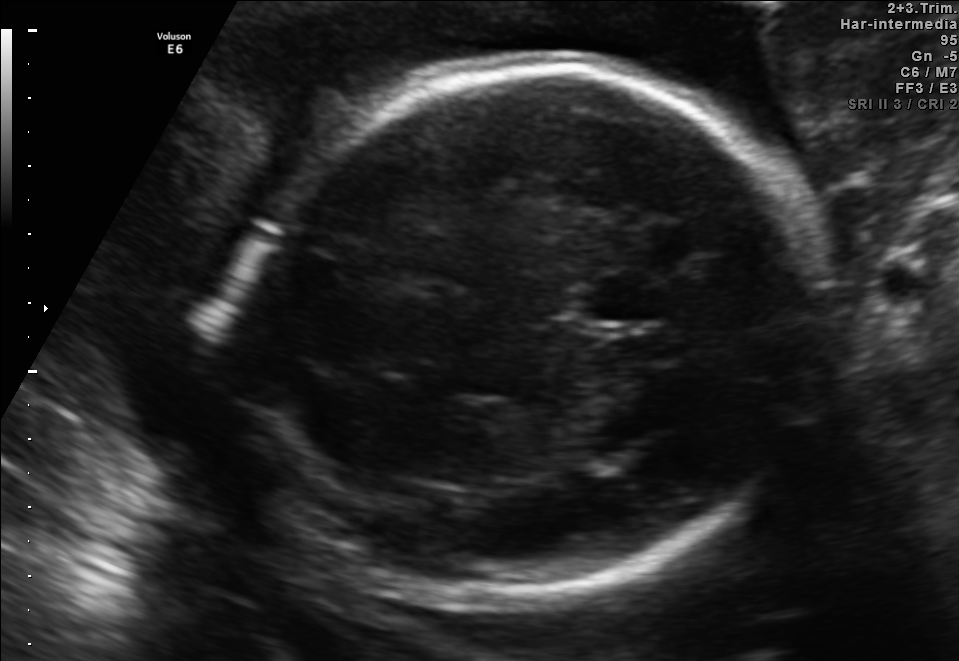
Fetal brain, trans-thalamic plane. Locate the fetal head and, if visible, the cavum septum pellucidum (CSP) and lateral ventricle (LV). Give bounding boxes as [x1,y1,x2,y2].

Head: [233,65,804,608]